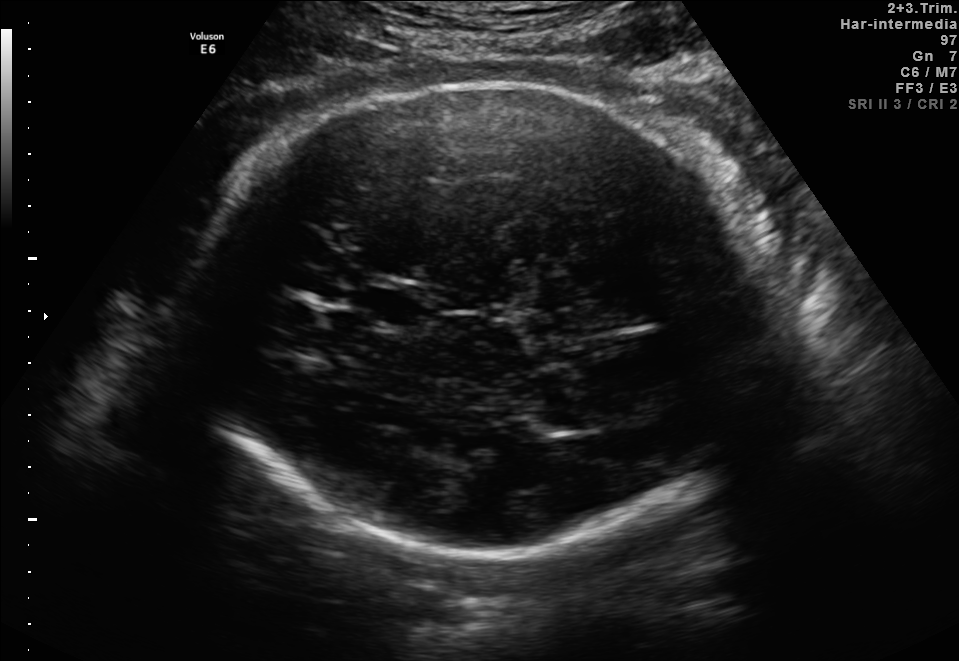
In this fetal brain, trans-thalamic plane, give the bounding box of the fetal head.

[186,85,785,562]